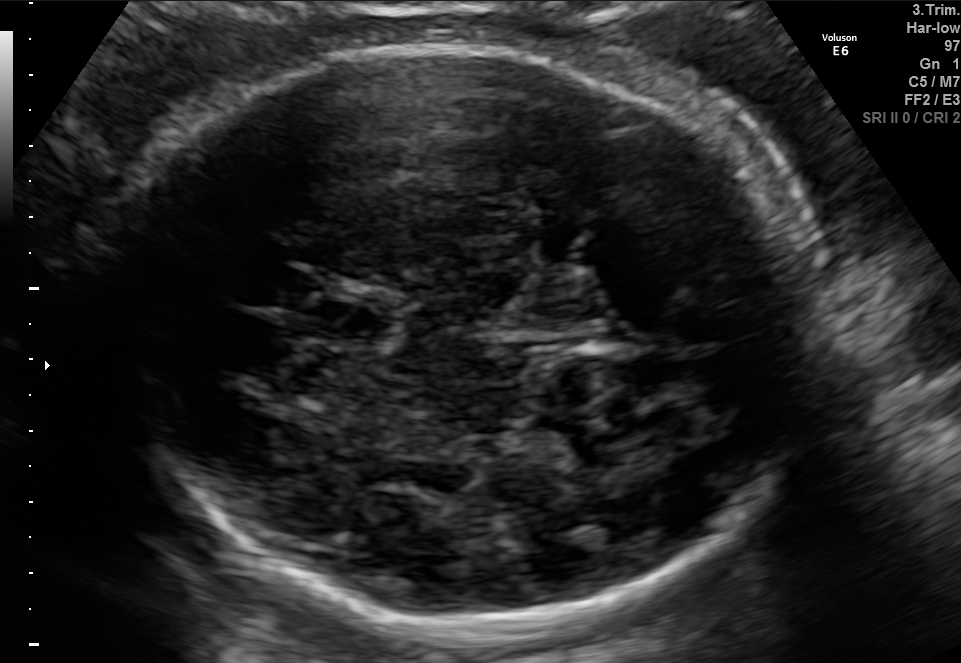
Fetal brain, trans-thalamic plane. Where is the fetal head?

Head bounding box: [124,43,803,634]